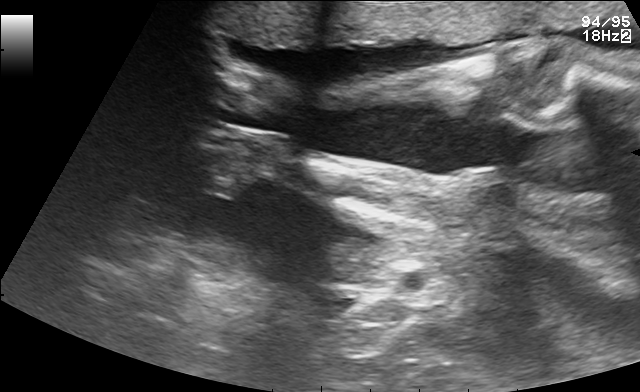
Identify the standard plane in this ultrasound image: fetal abdomen, fetal brain, fetal femur, fetal thorax, maternal cervix, or other. If it's fetal brain and one of the three standard brain planes (trans-thalamic, trans-cerebellum, trans-ventricular), name which.

Other